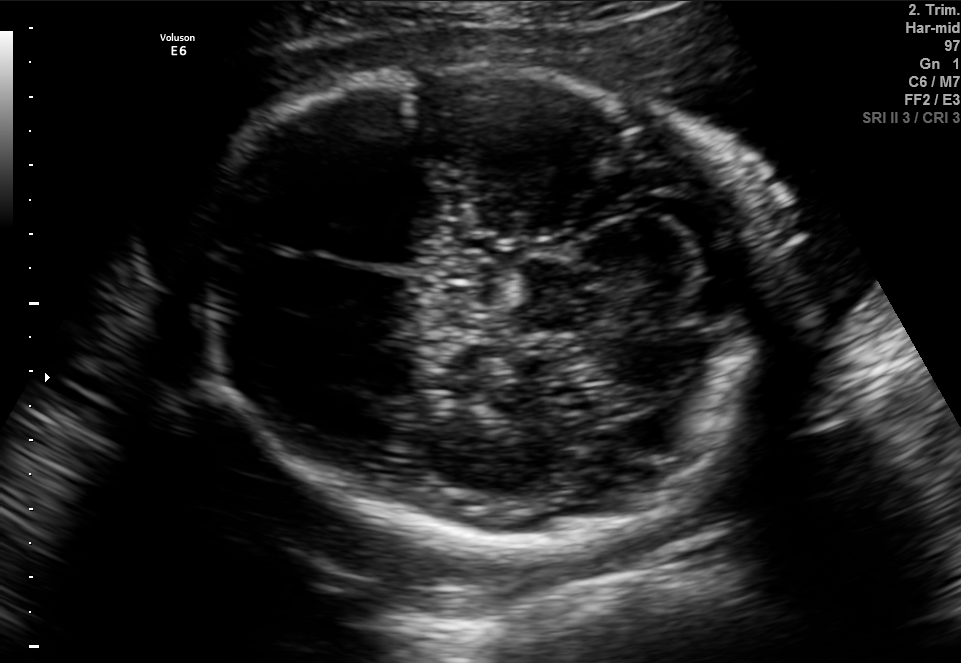
Fetal brain, trans-cerebellum plane. Give [x1,y1,x2,y2] bounding boxes for each visible structure among: fetal head, CSP, LV.

Head: [191,66,782,547]